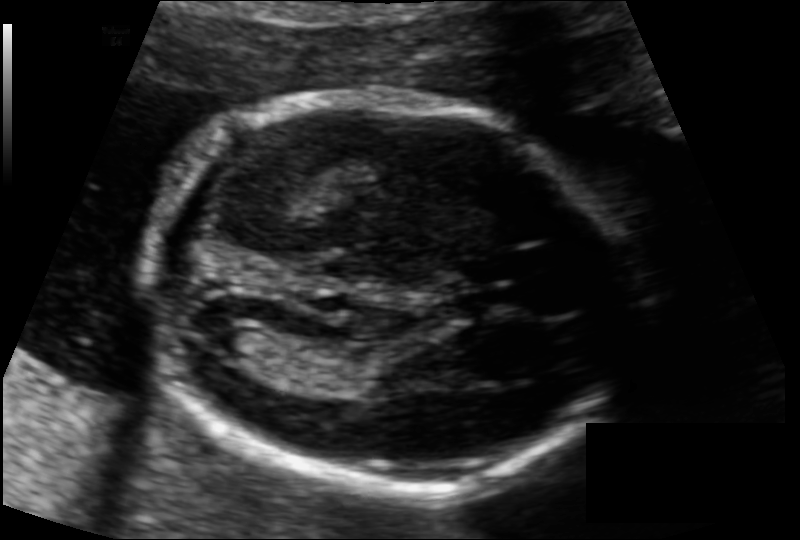
Fetal head ultrasound. Image width: 86.5 mm. Where is the fetal head?

Head bounding box: [148,96,631,489]